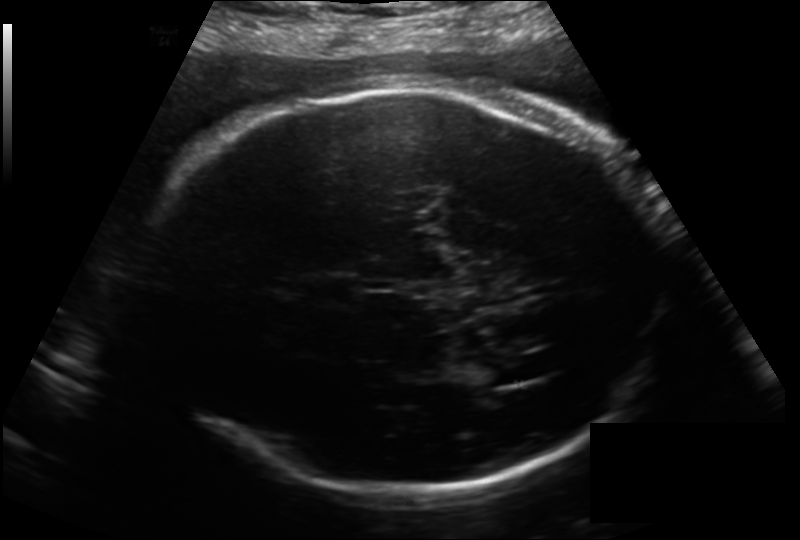
Fetal head ultrasound. Image width: 171.3 mm. Locate the fetal head.

Head: [148,84,660,500]